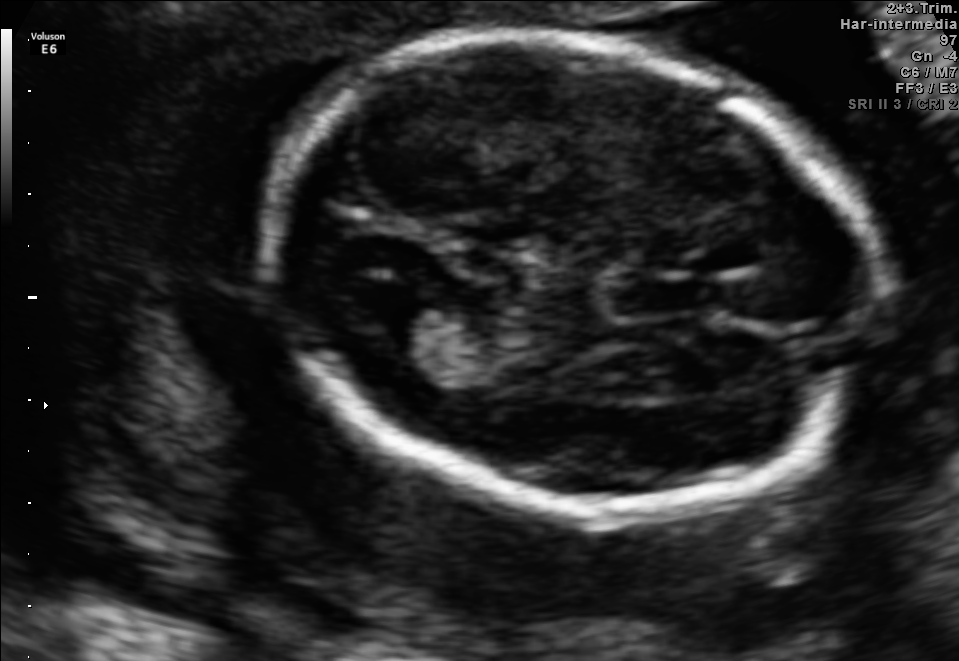
In this fetal brain, trans-ventricular plane, give the bounding box of the fetal head.

[251,23,888,528]